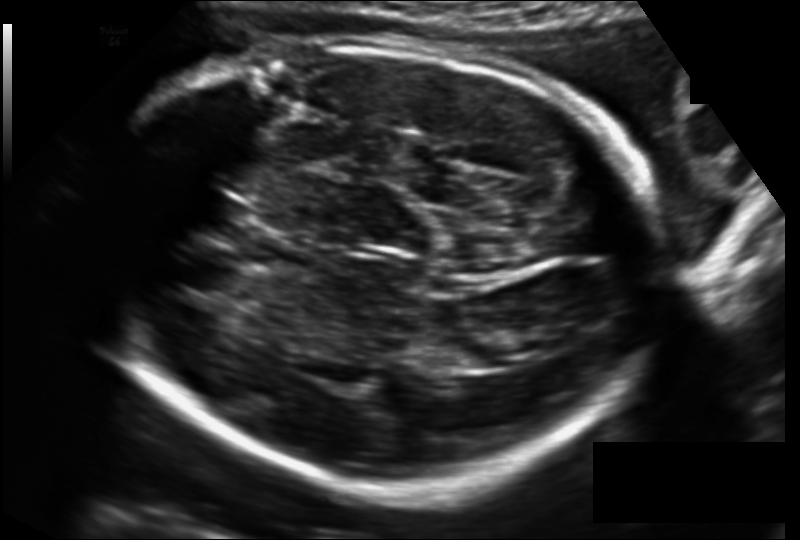
Measure the fetal head circumference shown in this ultrasound image. Image width: 133.8 mm.

Head circumference: 275.9 mm.